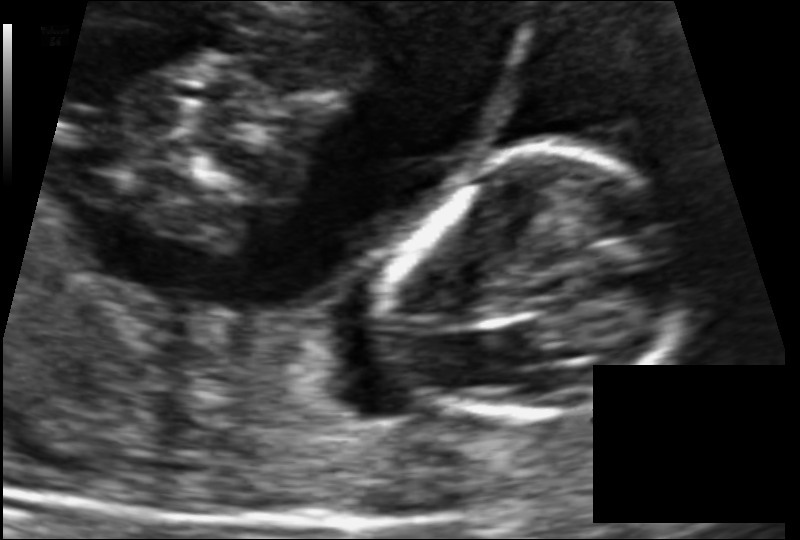
What is the fetal head circumference? Image width is 69.1 mm.

81.1 mm